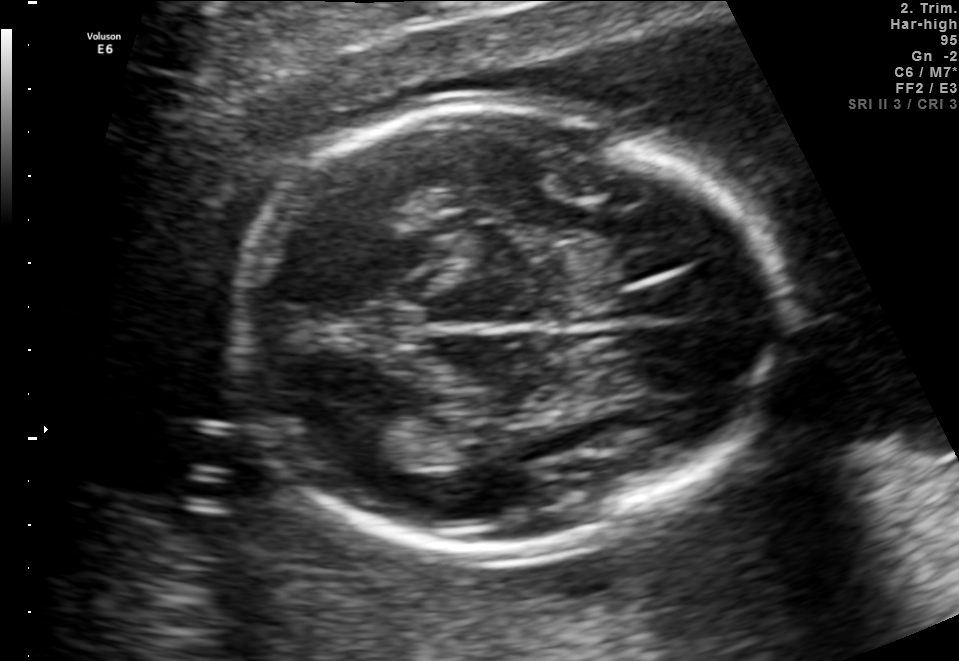
In this fetal brain, trans-thalamic plane, give the bounding box of the fetal head.

[231,110,786,549]